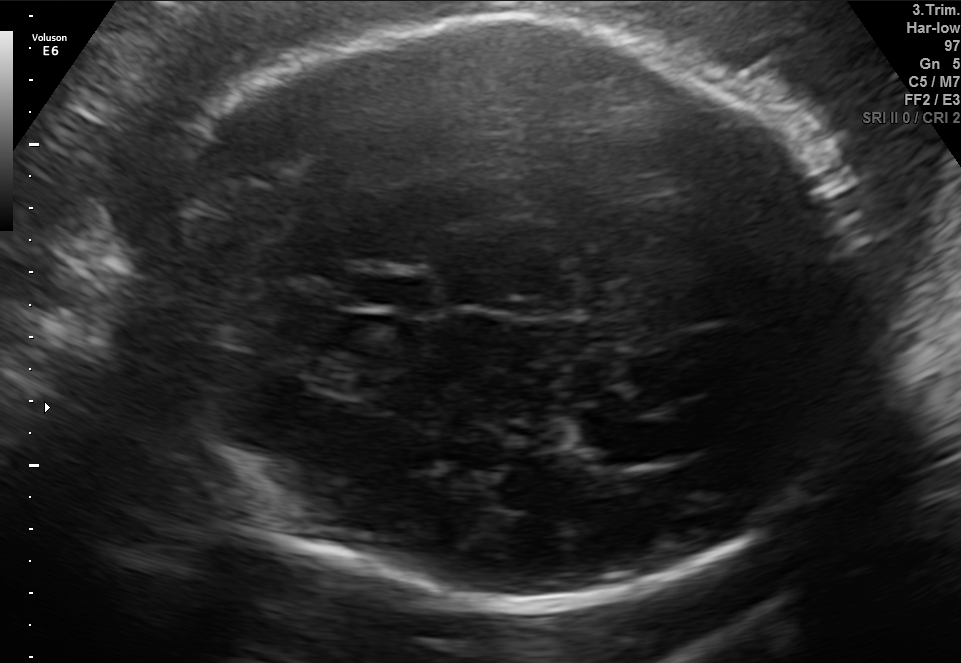
Fetal brain, trans-thalamic plane. Where is the fetal head?

Head bounding box: [152,19,875,608]